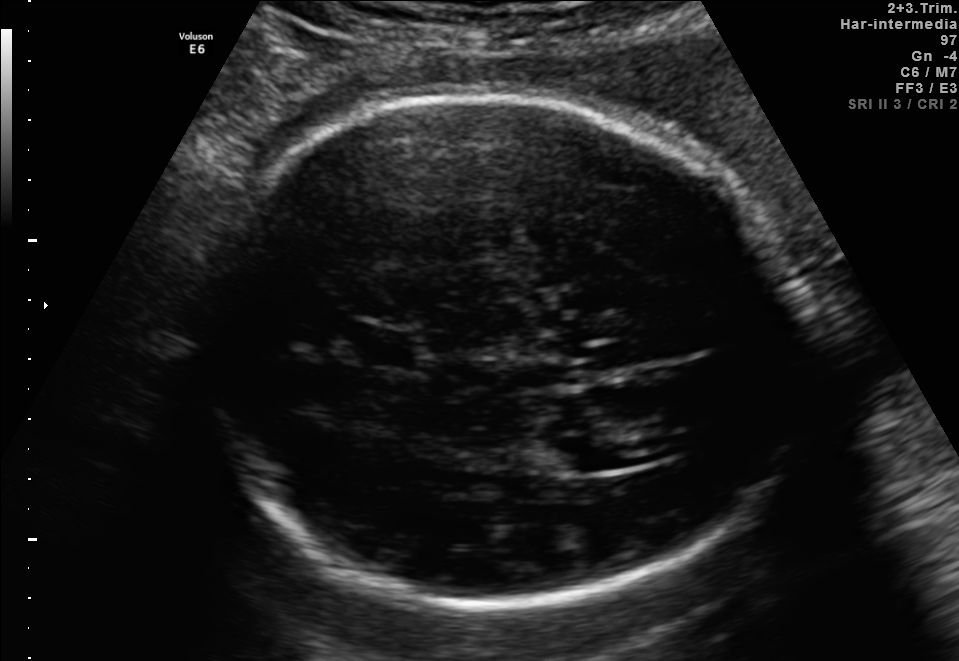
In this fetal brain, trans-ventricular plane, give bounding boxes for the head outline, cavum septum pellucidum (CSP), and lateral ventricle (LV), where visible.

Head: [187,87,824,616]
CSP: [341,320,437,378]
Lateral ventricle: [537,428,622,478]